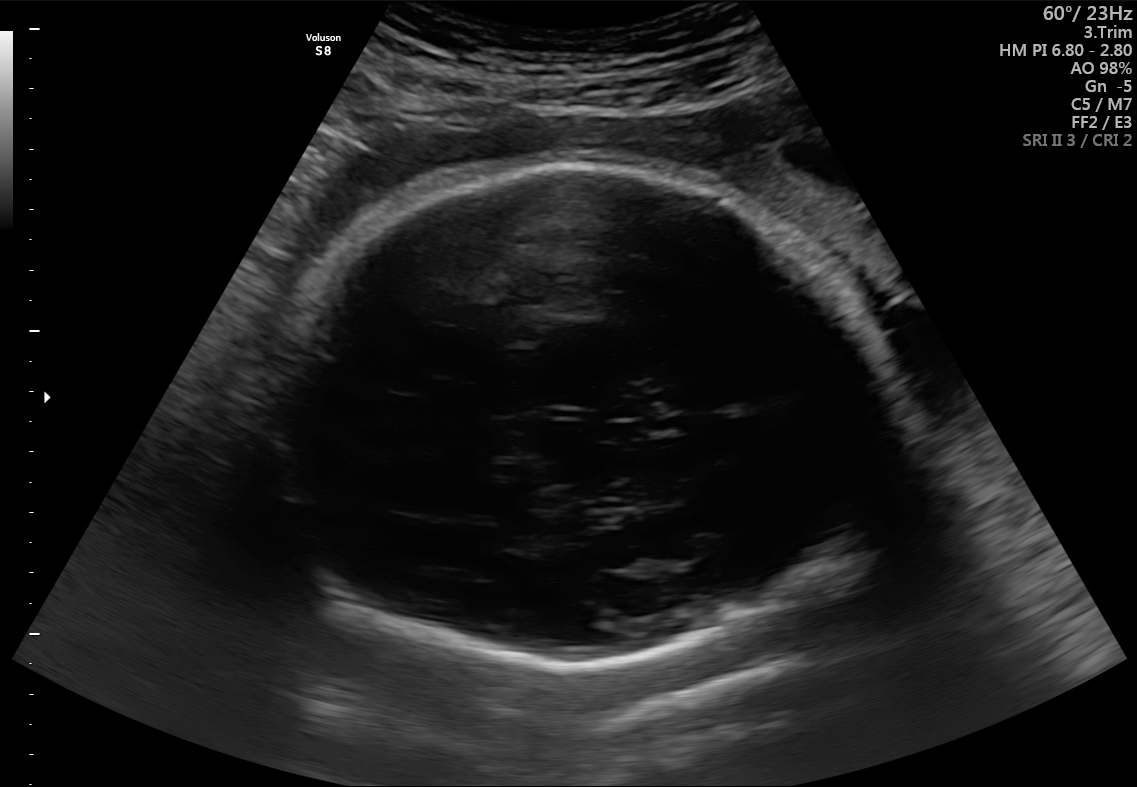
Fetal brain, trans-thalamic plane. Give [x1,y1,x2,y2] bounding boxes for each visible structure among: fetal head, CSP, LV.

Head: [263,161,900,664]